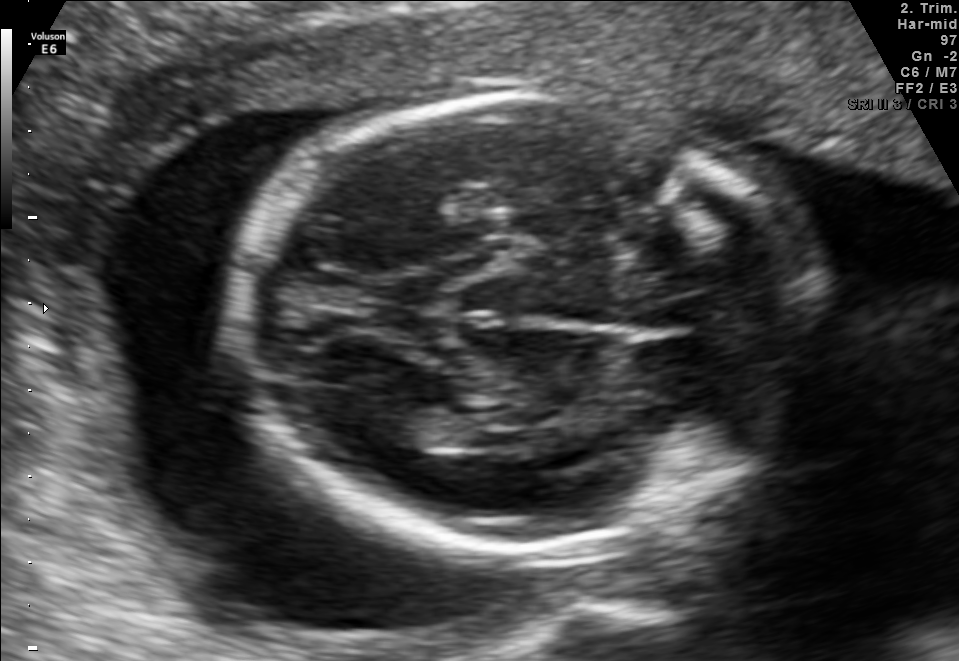
Fetal brain, trans-thalamic plane. Locate the lateral ventricle.

Lateral ventricle: [358,392,457,453]